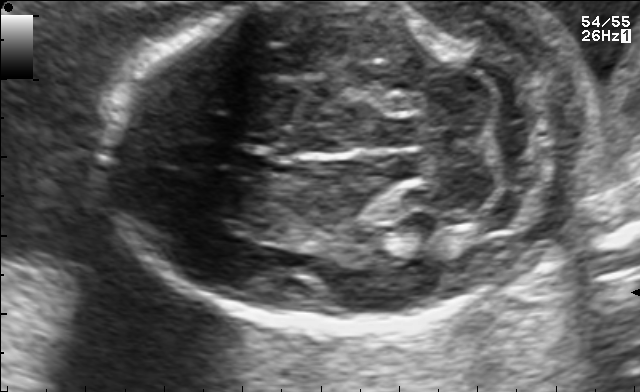
Fetal brain, trans-cerebellum plane. Locate the fetal head and, if visible, the cavum septum pellucidum (CSP) and lateral ventricle (LV). Give bounding boxes as [x1,y1,x2,y2].

Head: [101,2,592,327]